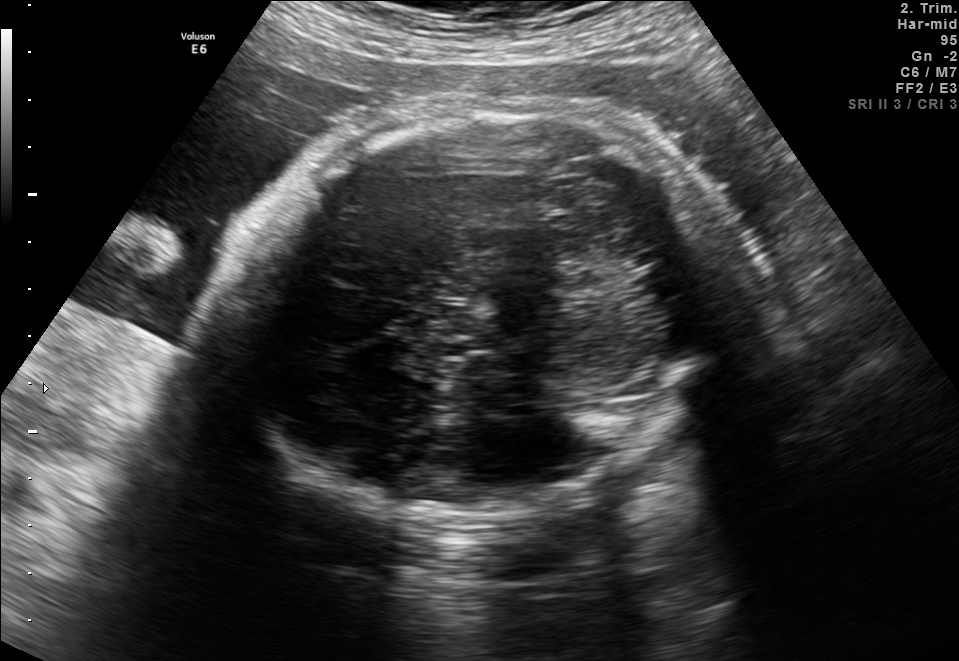
Fetal brain, trans-cerebellum plane. Locate the fetal head.

Head: [240,103,729,518]